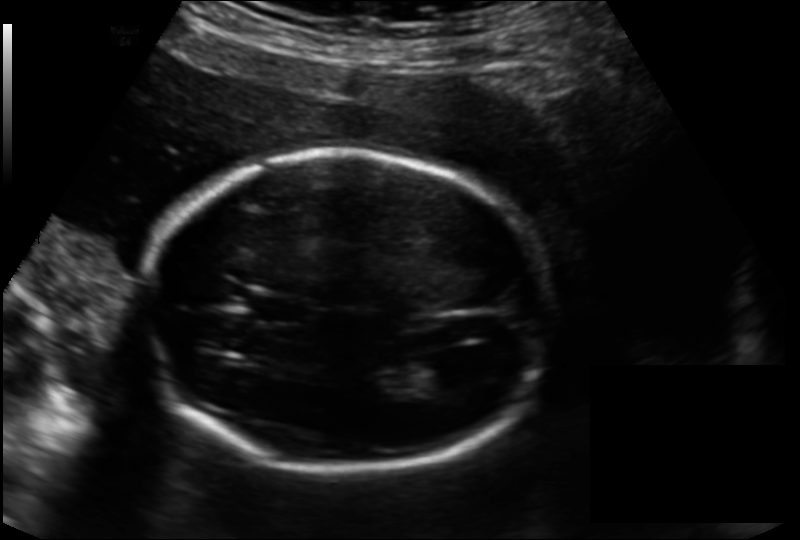
Fetal head ultrasound. Image width: 133.1 mm. Where is the fetal head?

Head bounding box: [147,148,551,472]